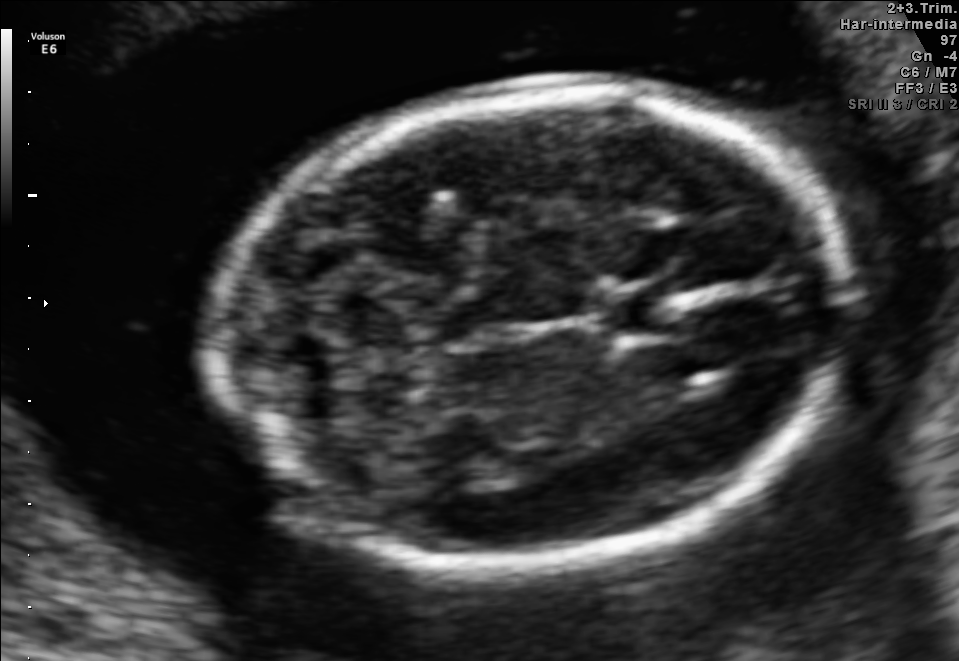
In this fetal brain, trans-cerebellum plane, give bounding boxes for the head outline, cavum septum pellucidum (CSP), and lateral ventricle (LV), where visible.

Head: [226,85,841,564]
CSP: [596,281,682,344]